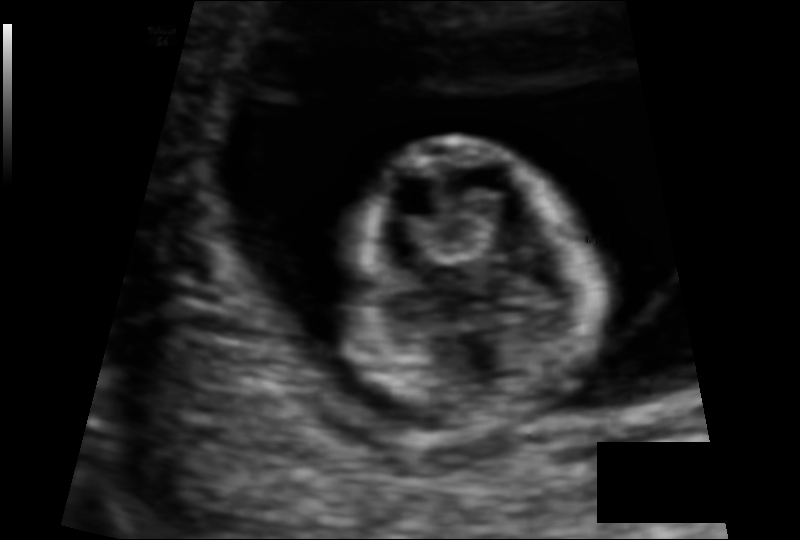
From this fetal ultrasound, estimate the head circumference (image width 70.2 mm).

Head circumference: 72.1 mm.